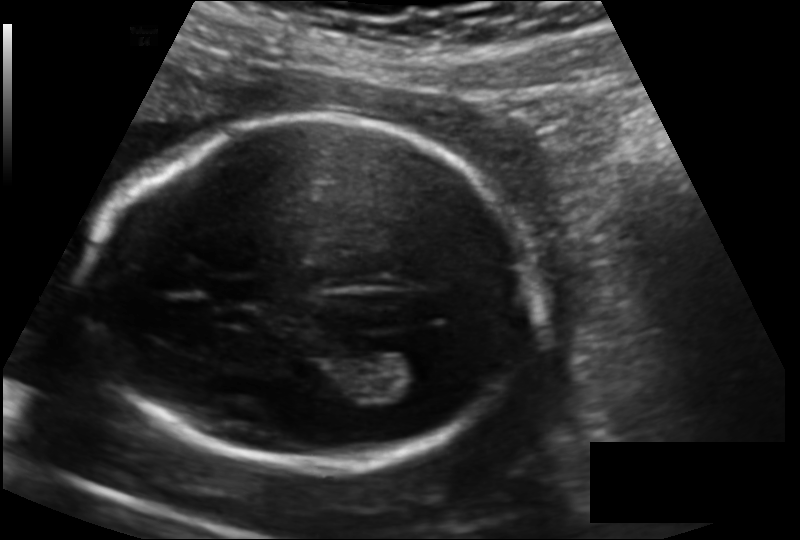
Estimate the fetal head circumference from this 2D ultrasound. Image width: 111.4 mm.

Head circumference: 179.7 mm.